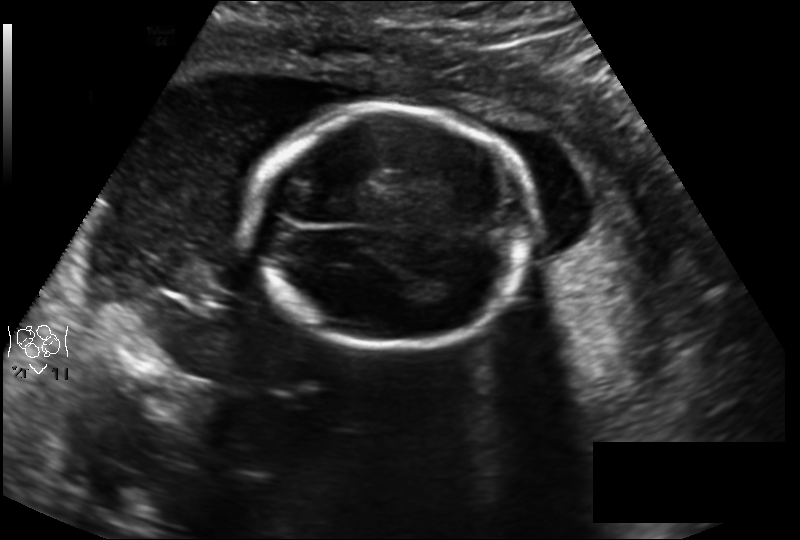
In this fetal head ultrasound, give the bounding box of the fetal head. Image width: 155.0 mm.

[253,105,532,350]